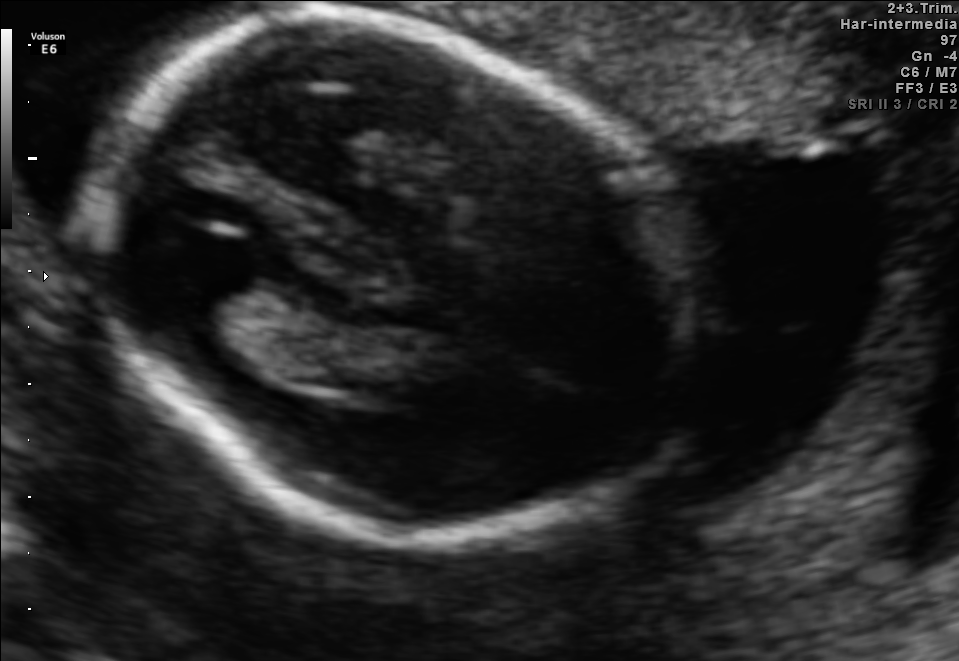
In this fetal brain, trans-thalamic plane, give bounding boxes for the head outline, cavum septum pellucidum (CSP), and lateral ventricle (LV), where visible.

Head: [87,26,704,541]